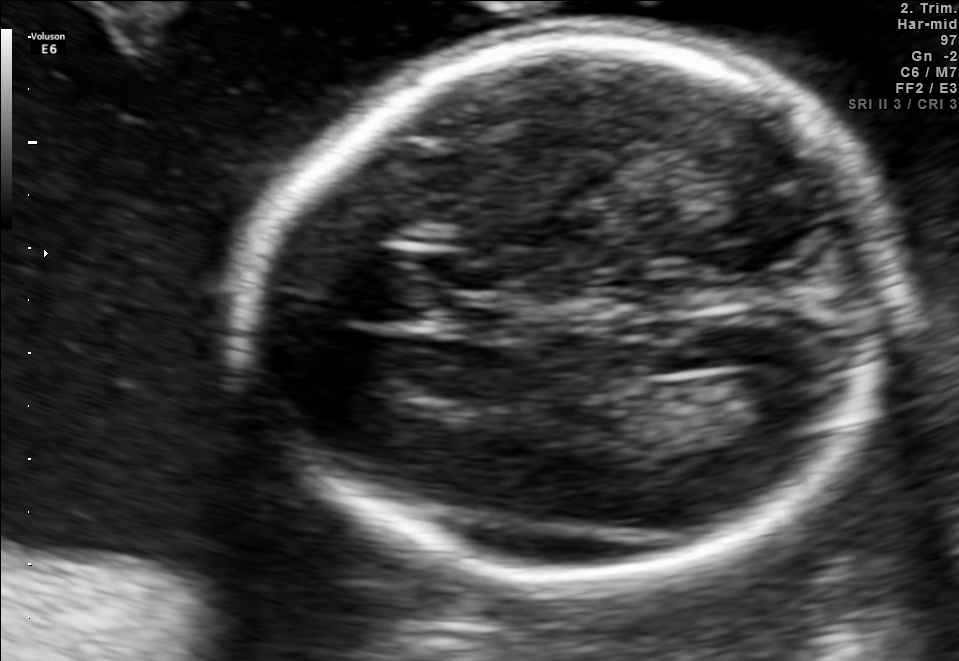
Fetal brain, trans-ventricular plane. Give [x1,y1,x2,y2] bounding boxes for each visible structure among: fetal head, CSP, LV.

Head: [220,21,921,594]
CSP: [435,294,509,339]
Lateral ventricle: [731,360,818,428]